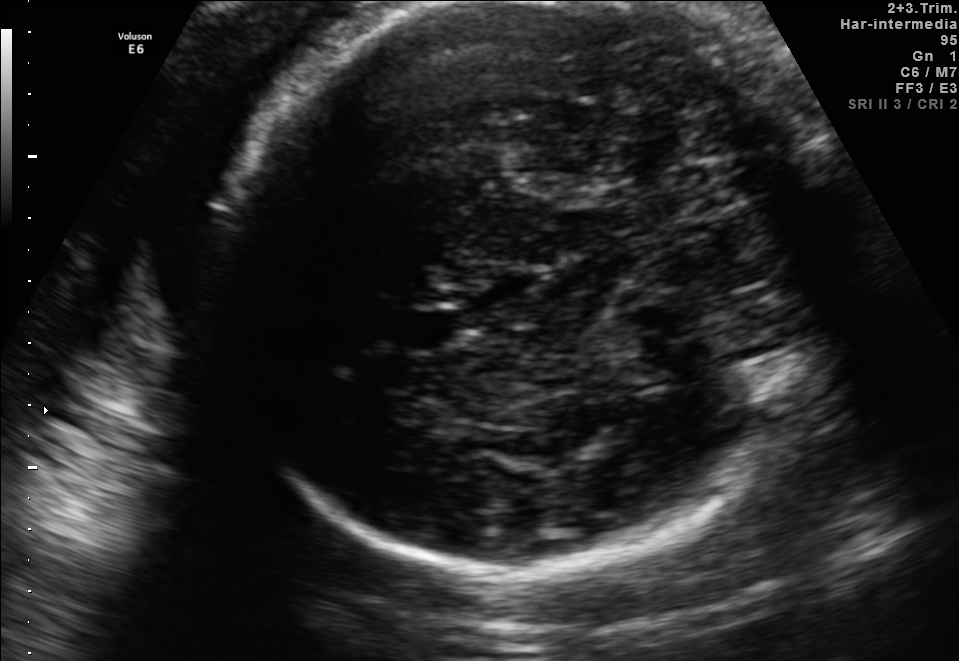
Fetal brain, trans-thalamic plane. Locate the fetal head and, if visible, the cavum septum pellucidum (CSP) and lateral ventricle (LV). Give bounding boxes as [x1,y1,x2,y2].

Head: [214,4,845,561]
CSP: [398,307,455,352]